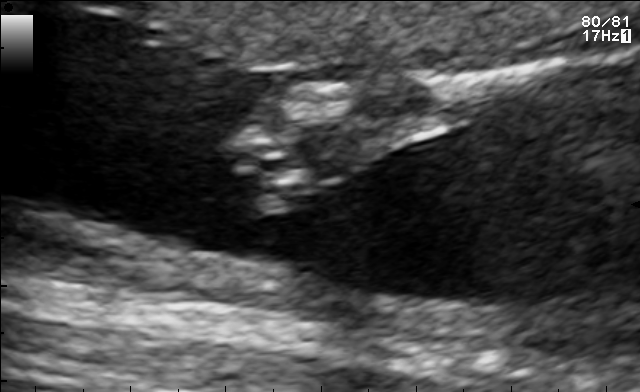
Which standard ultrasound plane is shown: fetal abdomen, fetal brain, fetal femur, fetal thorax, maternal cervix, or other? If it's fetal brain and one of the three standard brain planes (trans-thalamic, trans-cerebellum, trans-ventricular), name which.

Other